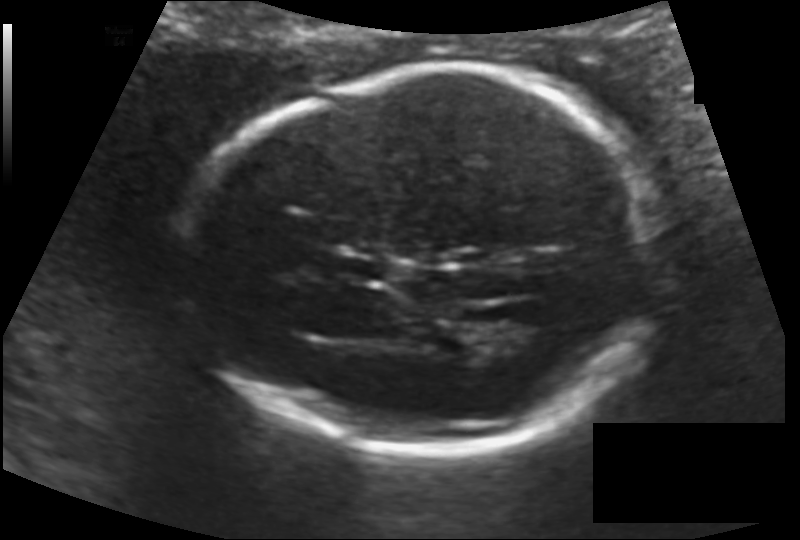
In this fetal head ultrasound, give bounding boxes for the head outline, cavum septum pellucidum (CSP), and lateral ventricle (LV), where visible. Image width: 102.3 mm.

Head: [189,67,661,453]
CSP: [331,251,391,286]
Lateral ventricle: [483,308,552,359]